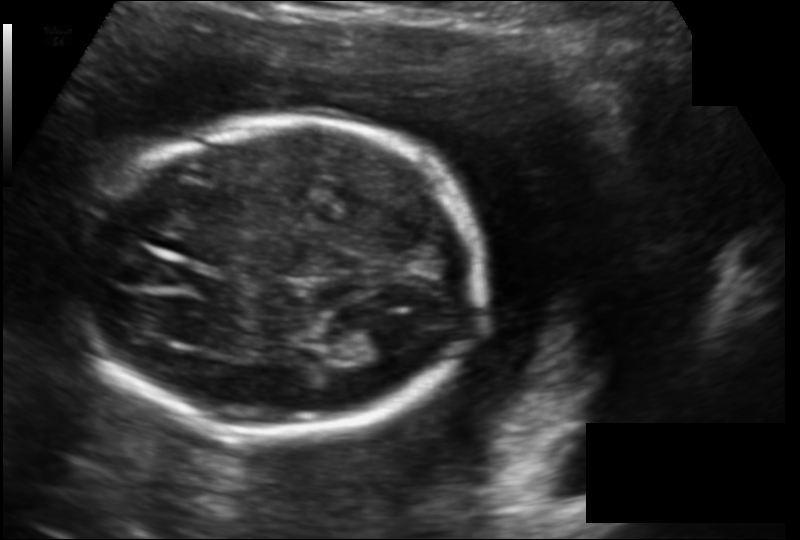
Estimate the fetal head circumference from this 2D ultrasound.

Head circumference: 165.2 mm (image width 113.3 mm).